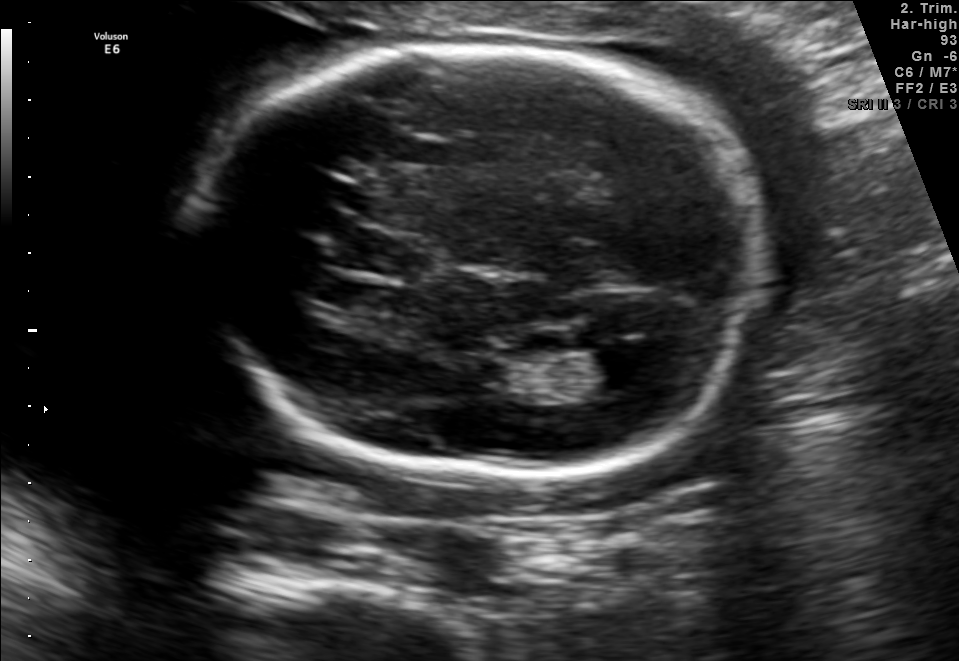
Fetal brain, trans-ventricular plane. Where is the fetal head?

Head bounding box: [184,34,781,487]